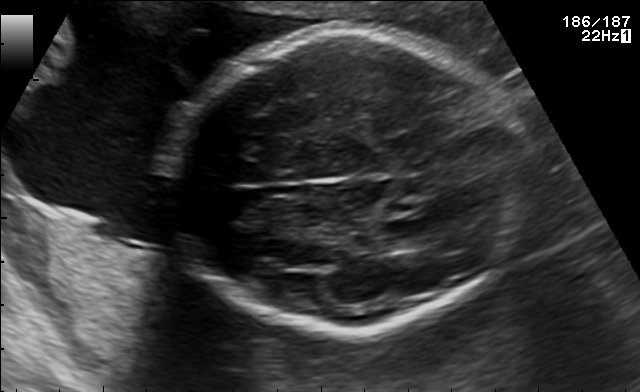
Fetal brain, trans-thalamic plane. Locate the fetal head.

Head: [166,30,525,331]